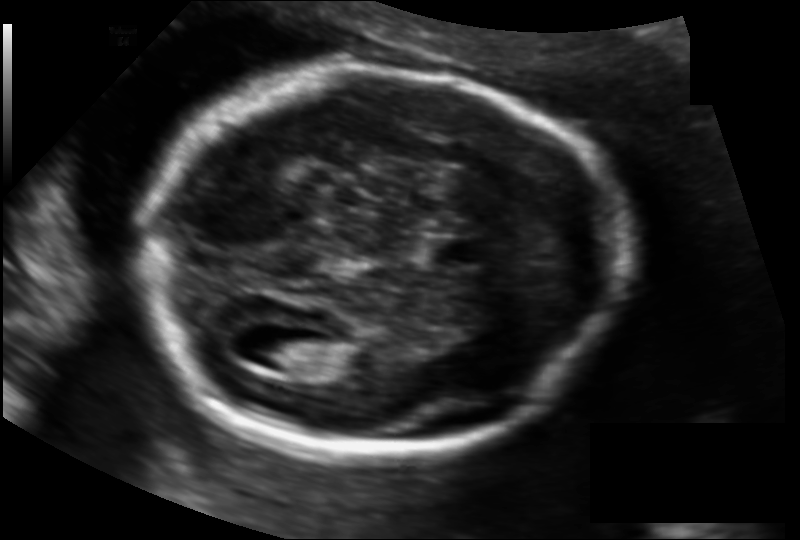
Measure the fetal head circumference shown in this ultrasound image. Image width: 102.3 mm.

Head circumference: 175.9 mm.